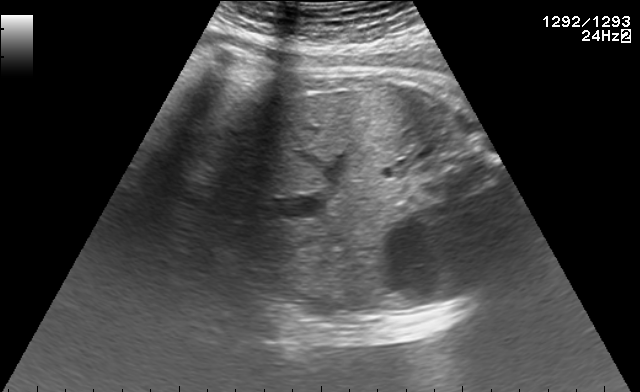
Which standard ultrasound plane is shown: fetal abdomen, fetal brain, fetal femur, fetal thorax, maternal cervix, or other? If it's fetal brain and one of the three standard brain planes (trans-thalamic, trans-cerebellum, trans-ventricular), name which.

Other